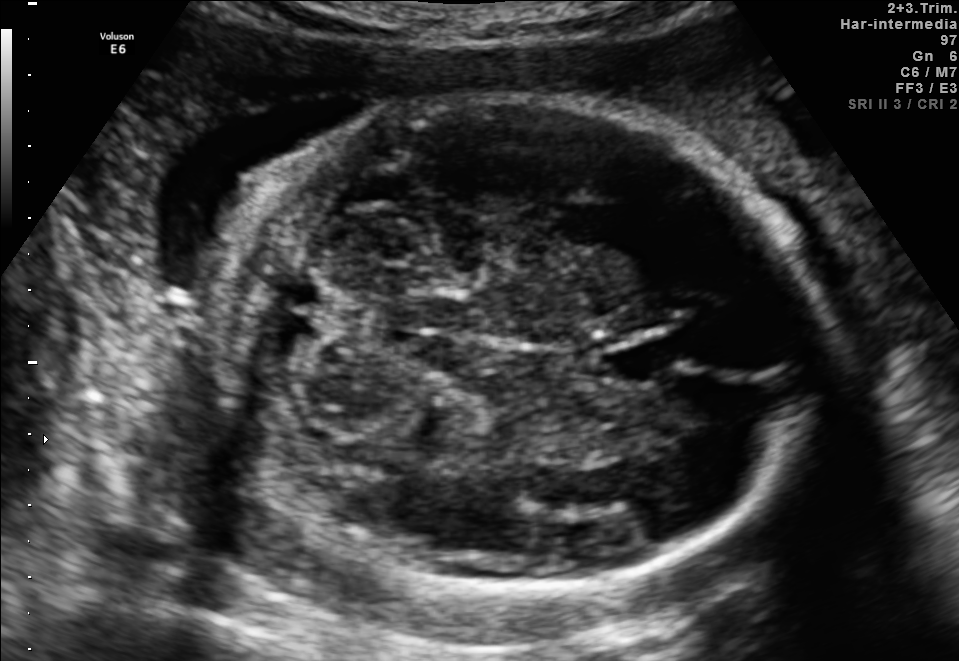
In this fetal brain, trans-cerebellum plane, give the bounding box of the fetal head.

[202,94,823,583]